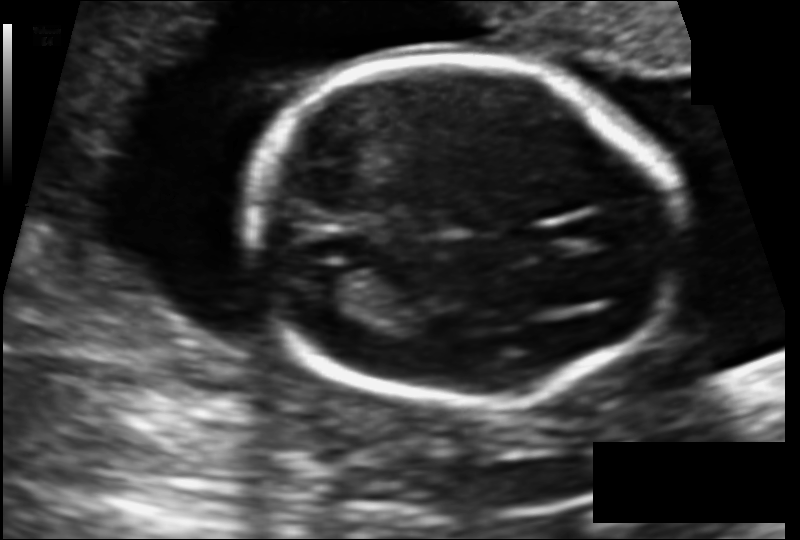
Estimate the fetal head circumference from this 2D ultrasound.

Head circumference: 153.8 mm (image width 96.7 mm).